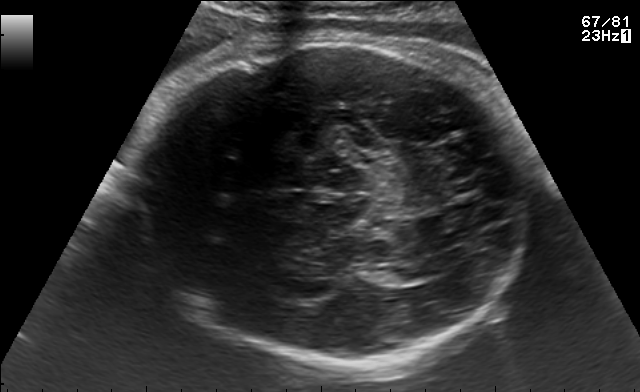
Fetal brain, trans-thalamic plane. Locate the fetal head.

Head: [129,37,531,369]